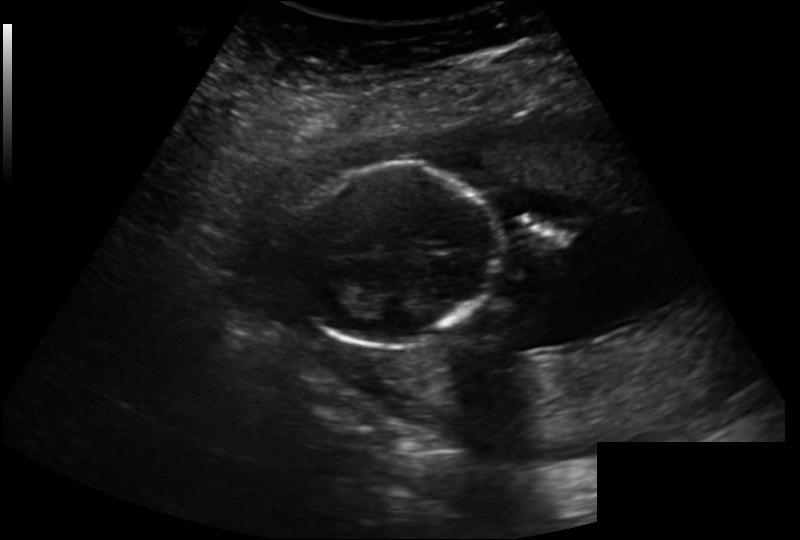
In this fetal head ultrasound, give bounding boxes for the head outline, cavum septum pellucidum (CSP), and lateral ventricle (LV), where visible. Image width: 161.6 mm.

Head: [294,162,496,349]